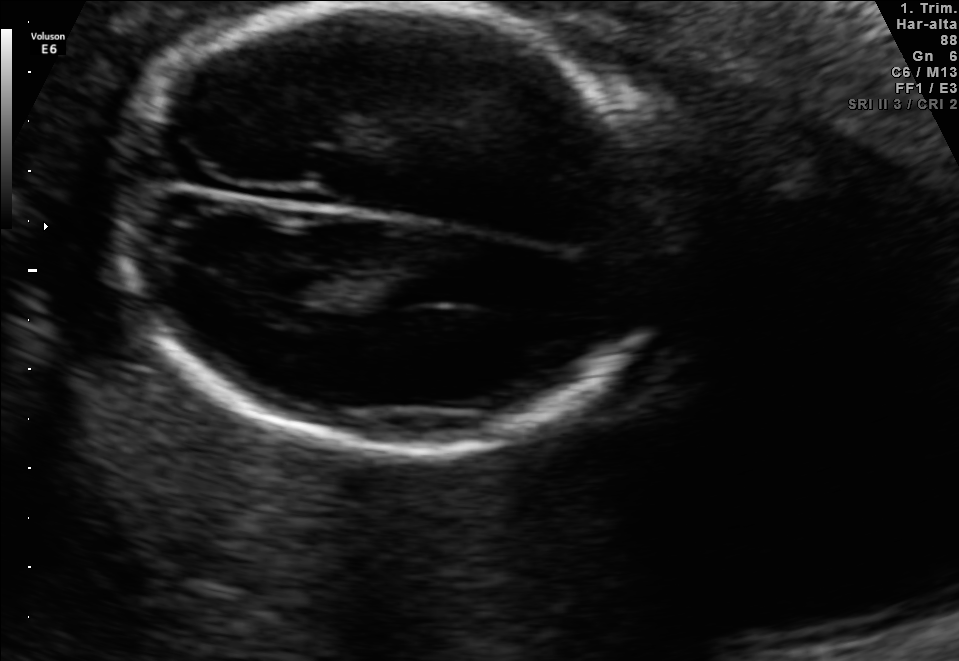
Fetal brain, trans-thalamic plane. Locate the fetal head and, if visible, the cavum septum pellucidum (CSP) and lateral ventricle (LV). Give bounding boxes as [x1,y1,x2,y2].

Head: [122,3,663,458]